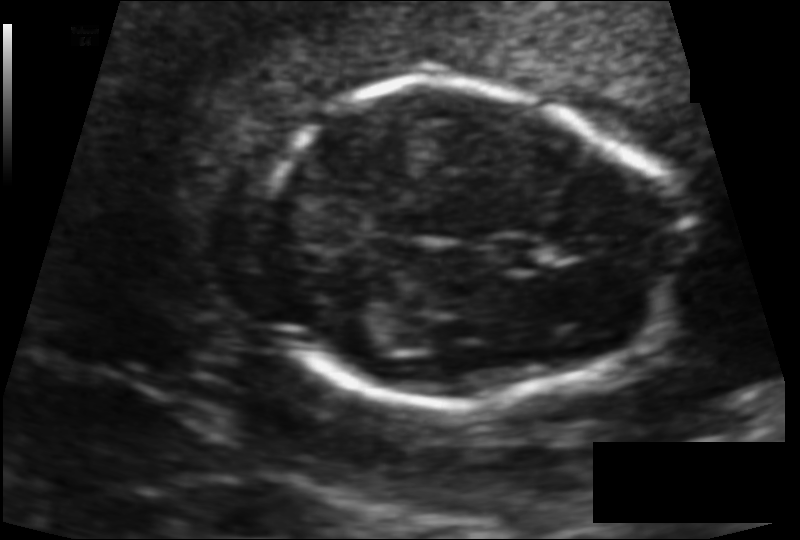
Estimate the fetal head circumference from this 2D ultrasound.

Head circumference: 121.3 mm (image width 80.4 mm).